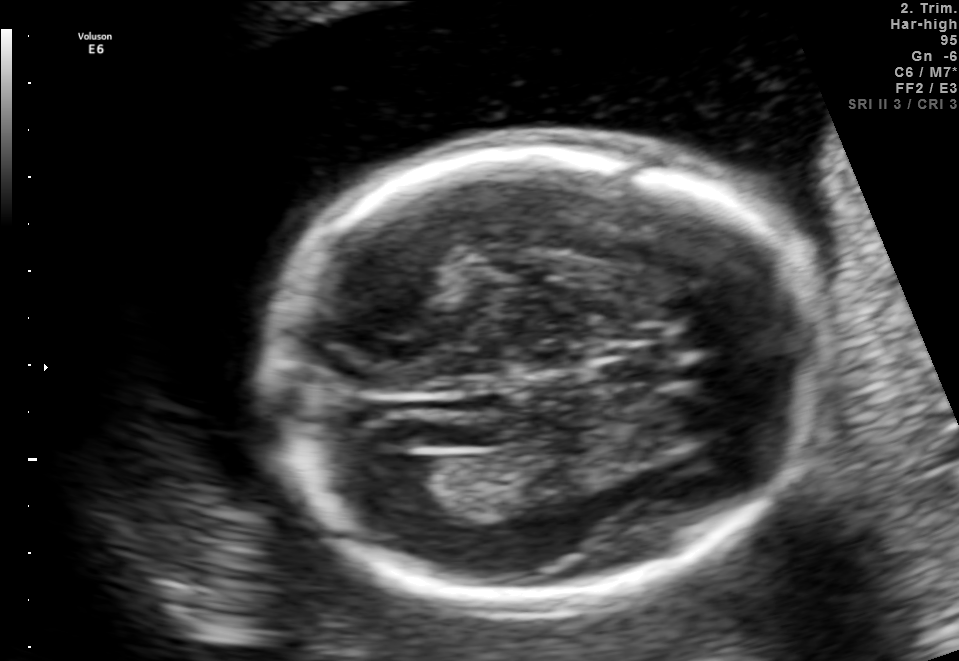
Fetal brain, trans-ventricular plane. Locate the lateral ventricle.

Lateral ventricle: [374,457,445,511]